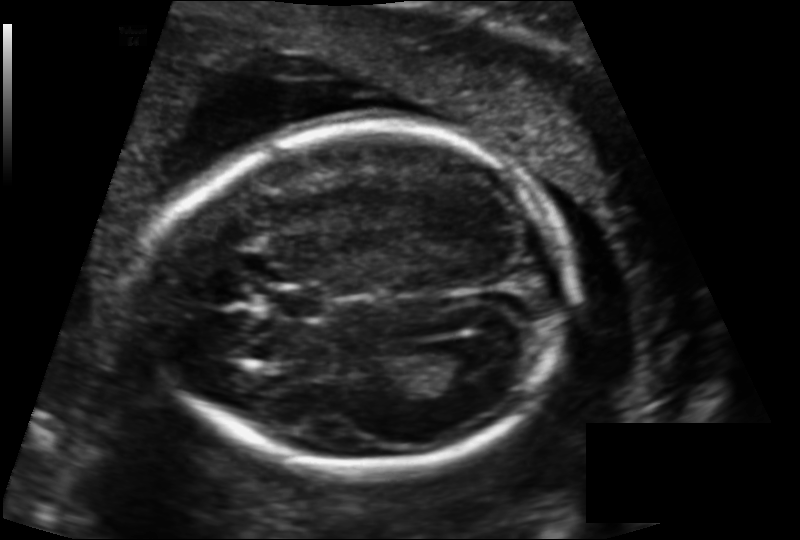
In this fetal head ultrasound, give the bounding box of the cavum septum pellucidum. Image width: 109.5 mm.

[271,289,324,316]